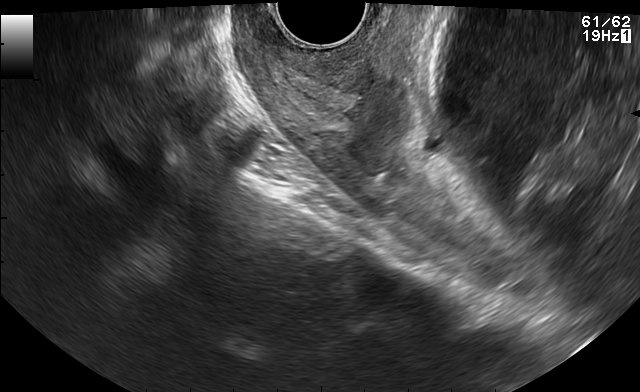
Classify this ultrasound image as one of these — fetal abdomen, fetal brain, fetal femur, fetal thorax, maternal cervix, or other. If it's fetal brain and one of the three standard brain planes (trans-thalamic, trans-cerebellum, trans-ventricular), name which.

Maternal cervix